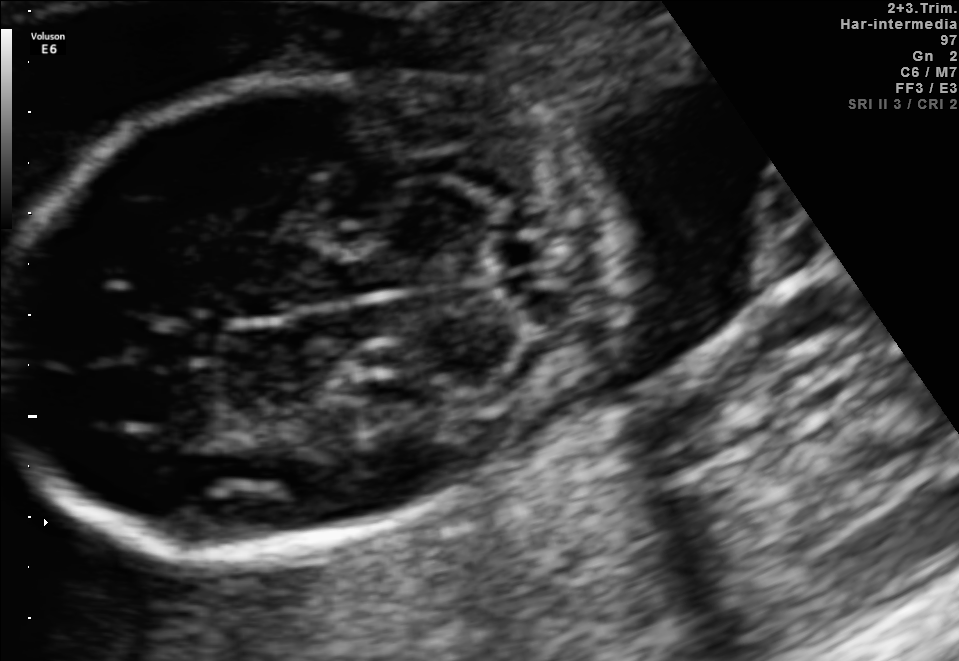
Fetal brain, trans-cerebellum plane. Locate the cavum septum pellucidum.

CSP: [138,318,220,372]